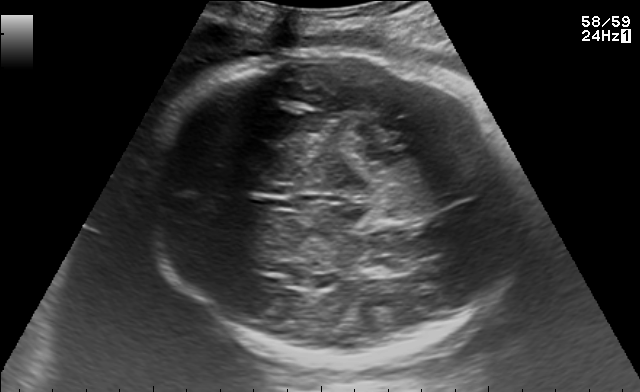
In this fetal brain, trans-thalamic plane, give bounding boxes for the head outline, cavum septum pellucidum (CSP), and lateral ventricle (LV), where visible.

Head: [141,45,524,361]
Lateral ventricle: [361,255,407,279]